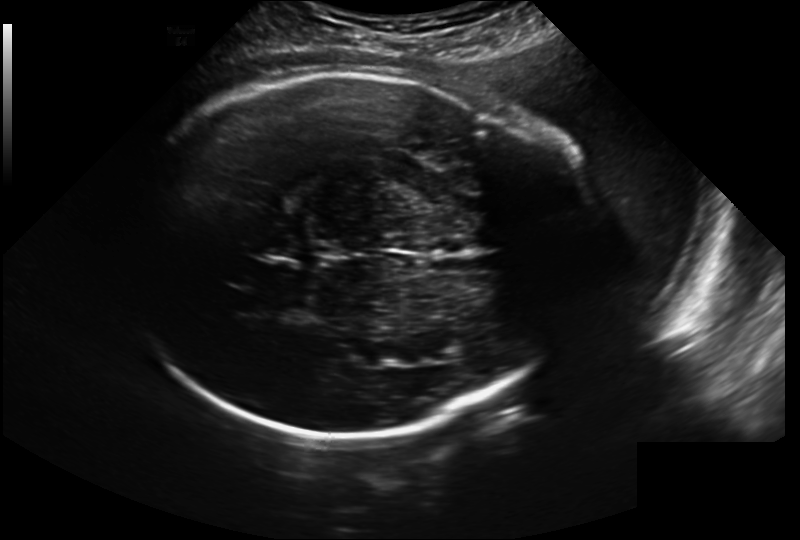
What is the fetal head circumference? Image width is 192.7 mm.

328.0 mm